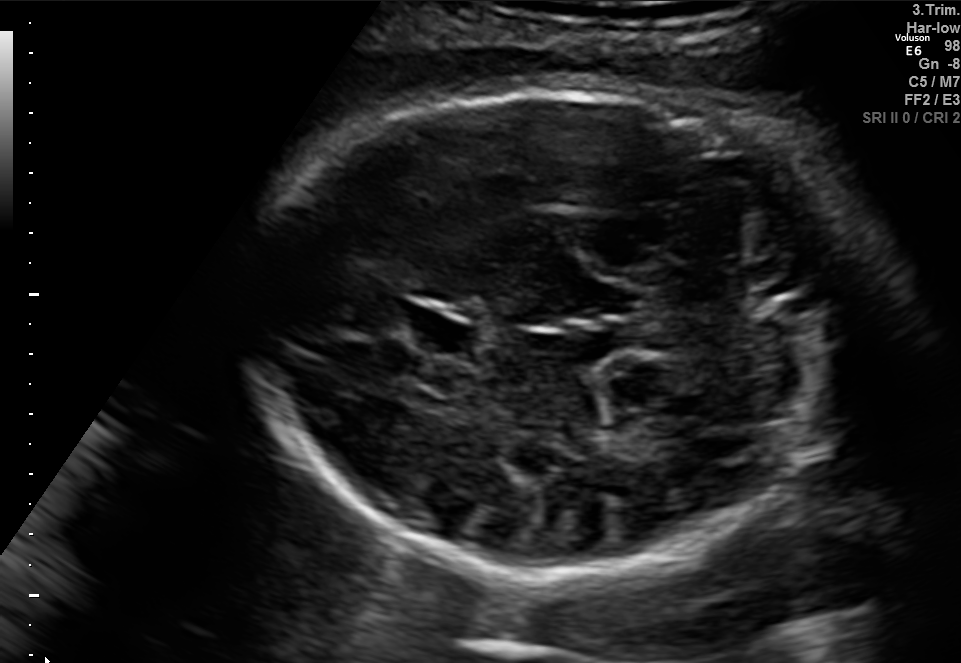
In this fetal brain, trans-cerebellum plane, give bounding boxes for the head outline, cavum septum pellucidum (CSP), and lateral ventricle (LV), where visible.

Head: [254,88,836,575]
CSP: [391,296,480,364]